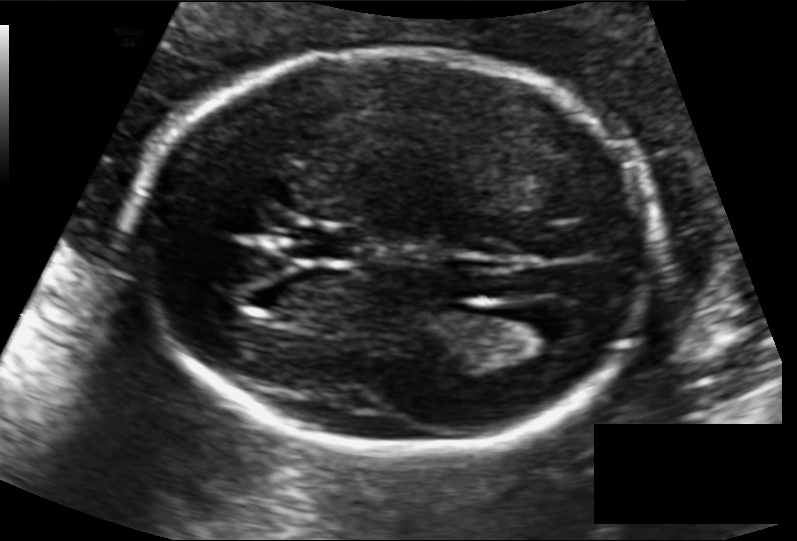
Fetal head ultrasound. Image width: 94.0 mm. Locate the cavum septum pellucidum.

CSP: [289,226,356,260]